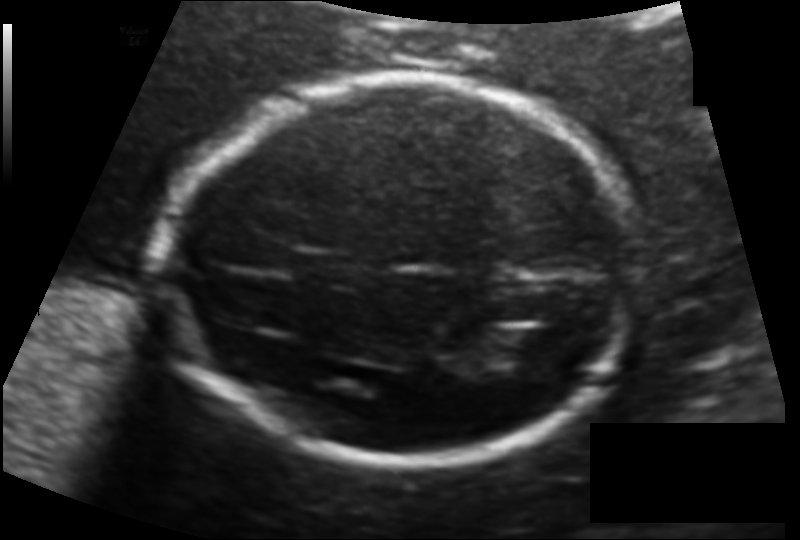
Fetal head ultrasound. Image width: 98.0 mm. Locate the fetal head and, if visible, the cavum septum pellucidum (CSP) and lateral ventricle (LV). Give bounding boxes as [x1,y1,x2,y2].

Head: [164,75,644,465]
CSP: [293,245,365,290]
Lateral ventricle: [502,330,556,362]